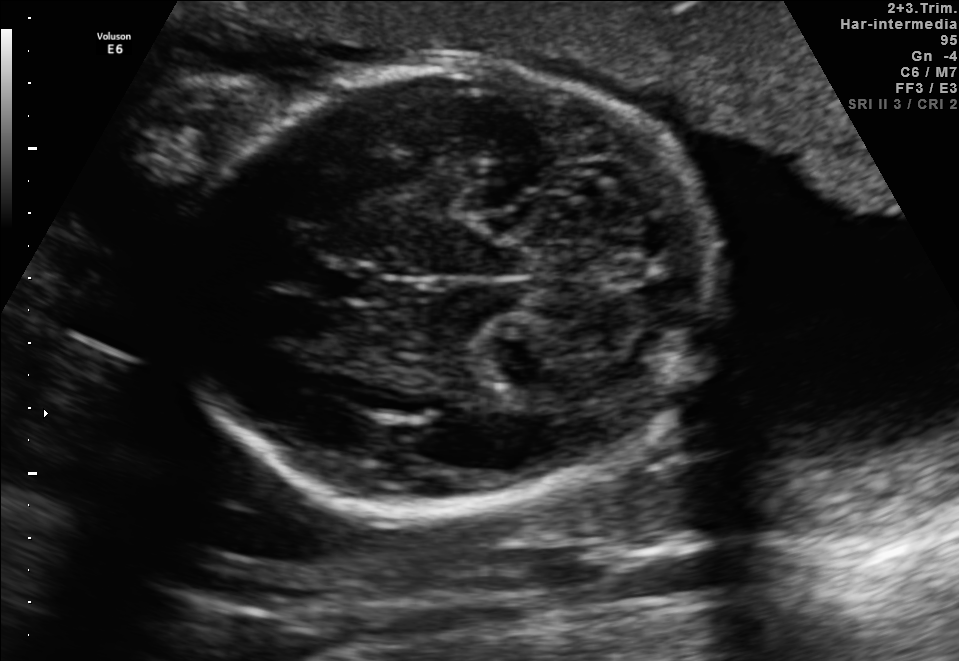
Fetal brain, trans-cerebellum plane. Give [x1,y1,x2,y2] bounding boxes for each visible structure among: fetal head, CSP, LV.

Head: [176,67,721,508]
CSP: [319,262,382,305]